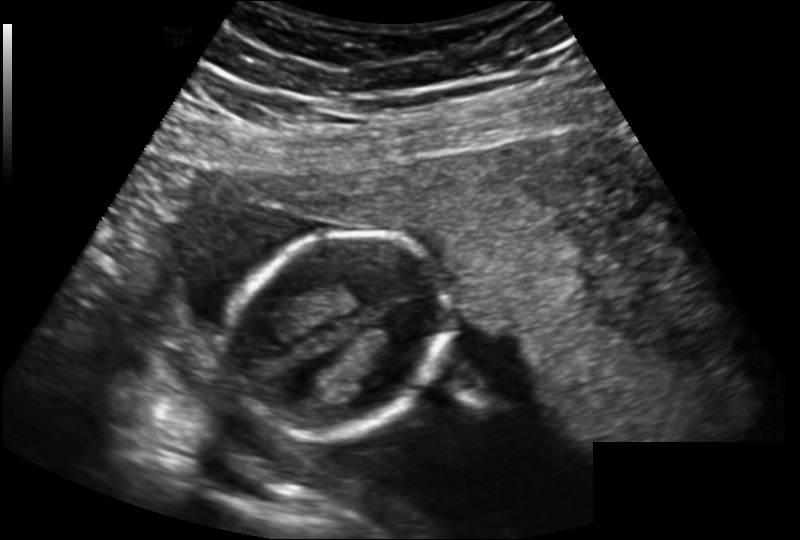
Fetal head ultrasound. Image width: 146.2 mm. Where is the fetal head?

Head bounding box: [228,232,450,435]